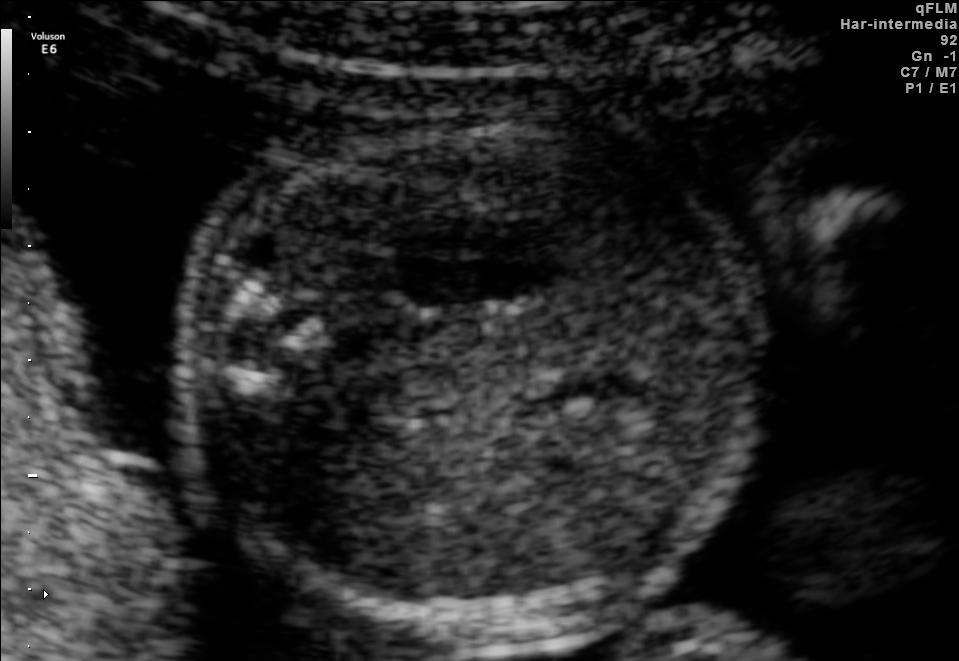
Classify this ultrasound image as one of these — fetal abdomen, fetal brain, fetal femur, fetal thorax, maternal cervix, or other. If it's fetal brain and one of the three standard brain planes (trans-thalamic, trans-cerebellum, trans-ventricular), name which.

Fetal abdomen